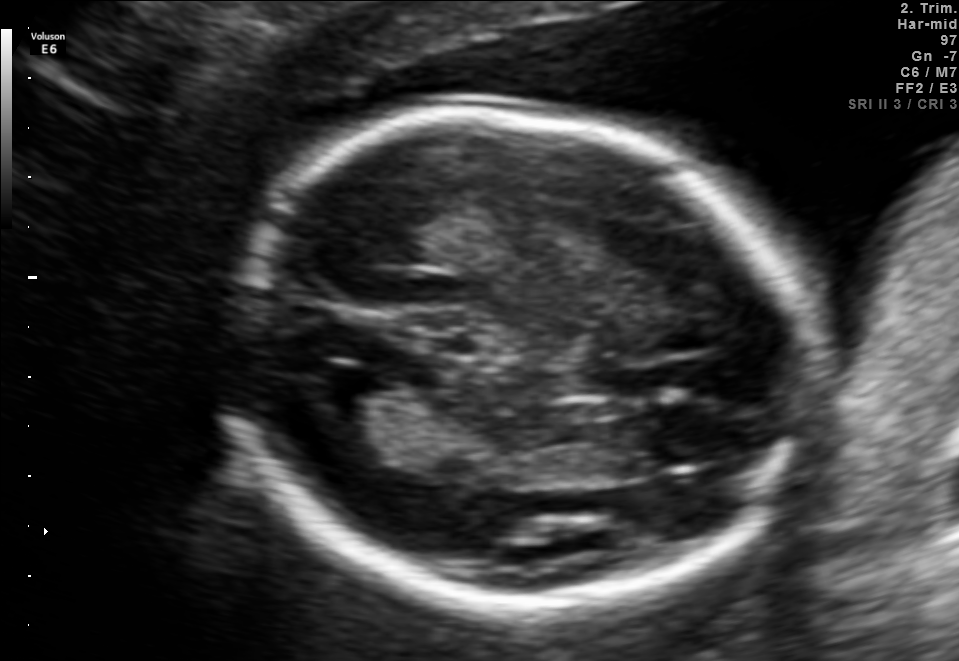
Fetal brain, trans-thalamic plane. Locate the lateral ventricle.

Lateral ventricle: [294,346,395,434]